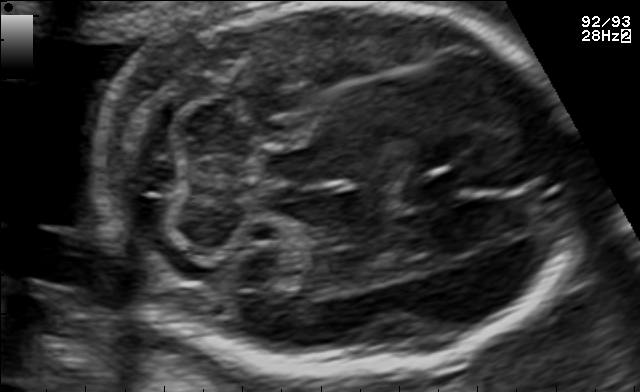
In this fetal brain, trans-cerebellum plane, give the bounding box of the fetal head.

[102,2,570,381]